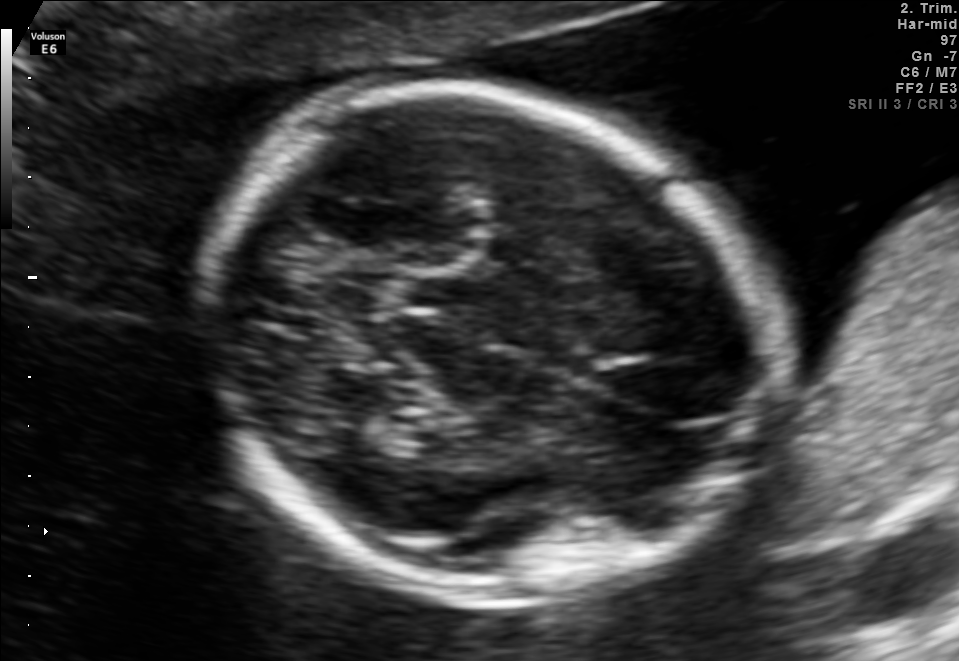
Fetal brain, trans-thalamic plane. Give [x1,y1,x2,y2] bounding boxes for each visible structure among: fetal head, CSP, LV.

Head: [194,88,775,597]